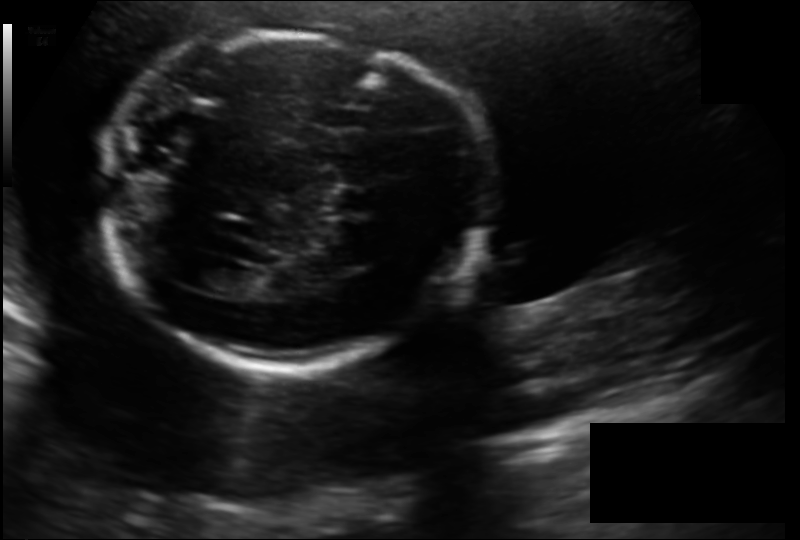
Estimate the fetal head circumference from this 2D ultrasound.

Head circumference: 187.8 mm (image width 126.7 mm).